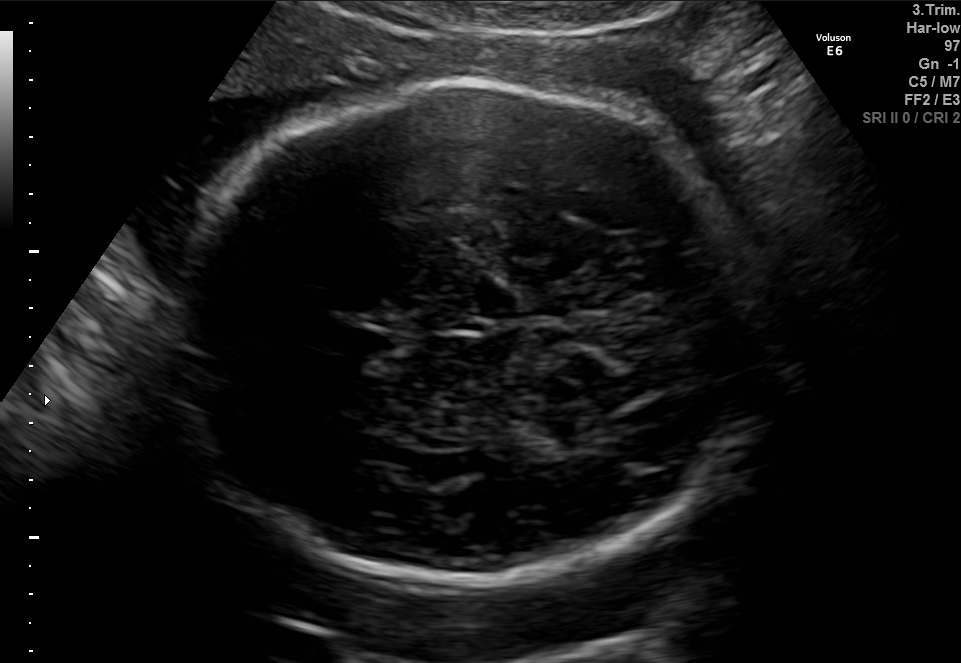
In this fetal brain, trans-thalamic plane, give the bounding box of the fetal head.

[174,82,775,587]